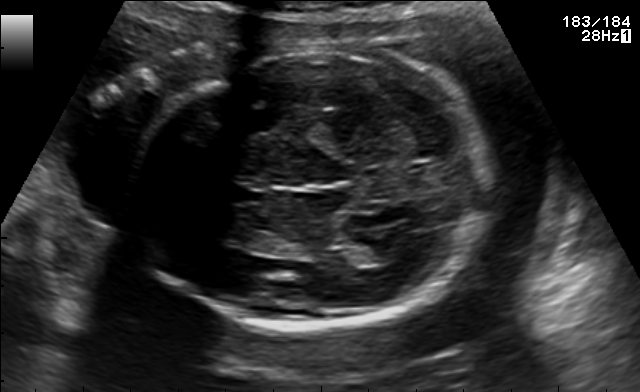
Fetal brain, trans-thalamic plane. Locate the fetal head.

Head: [131,49,495,329]